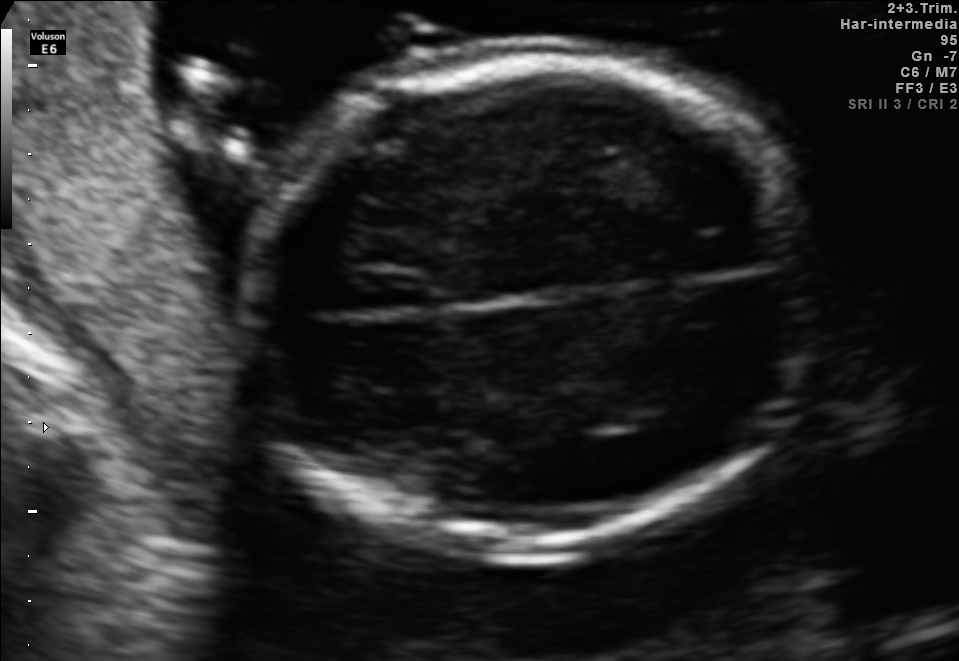
Which standard ultrasound plane is shown: fetal abdomen, fetal brain, fetal femur, fetal thorax, maternal cervix, or other? If it's fetal brain and one of the three standard brain planes (trans-thalamic, trans-cerebellum, trans-ventricular), name which.

Fetal brain (trans-thalamic plane)